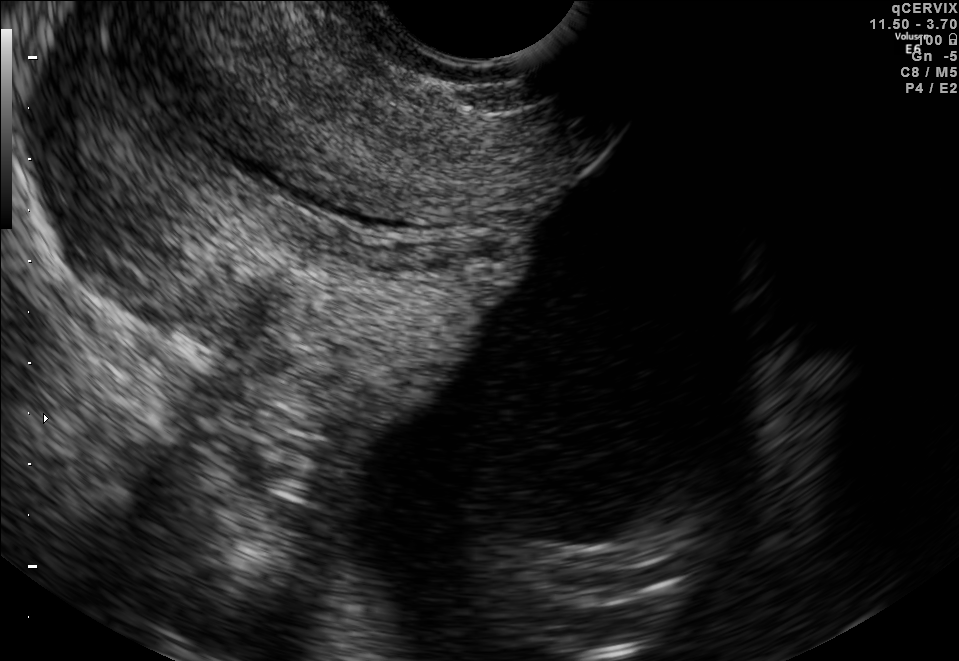
Classify this ultrasound image as one of these — fetal abdomen, fetal brain, fetal femur, fetal thorax, maternal cervix, or other. If it's fetal brain and one of the three standard brain planes (trans-thalamic, trans-cerebellum, trans-ventricular), name which.

Maternal cervix